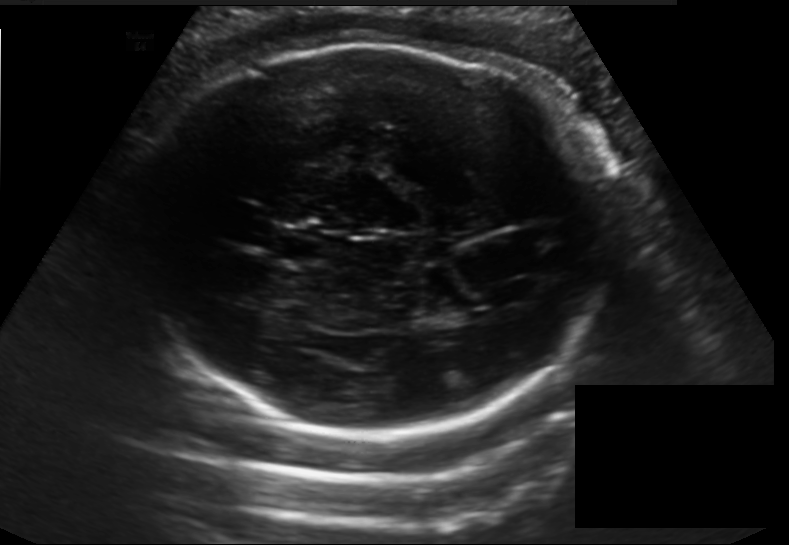
In this fetal head ultrasound, give bounding boxes for the head outline, cavum septum pellucidum (CSP), and lateral ventricle (LV), where visible. Image width: 156.6 mm.

Head: [128,44,610,435]
CSP: [267,229,331,269]